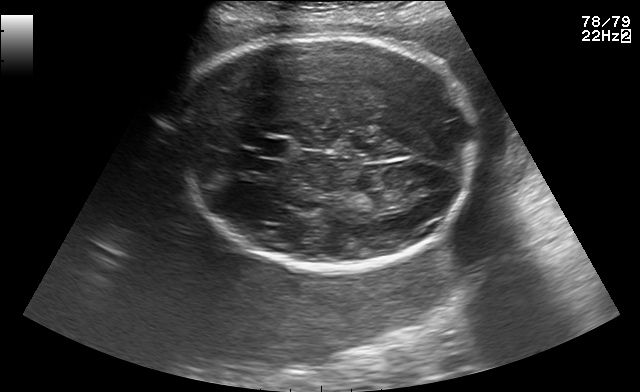
Fetal brain, trans-thalamic plane. Locate the fetal head.

Head: [173,33,481,271]